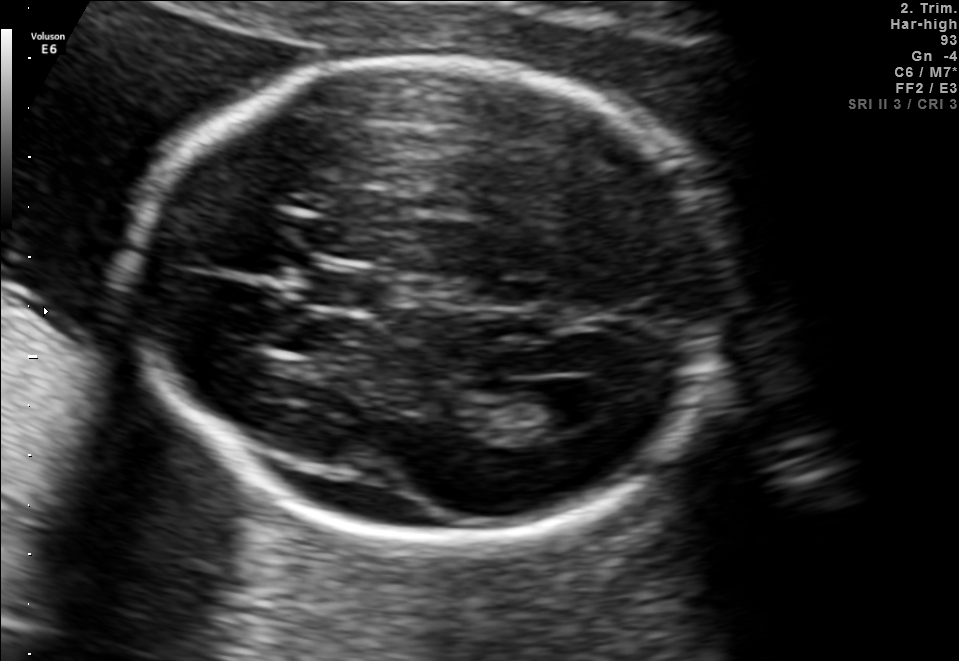
Fetal brain, trans-ventricular plane. Where is the fetal head?

Head bounding box: [122,50,739,553]